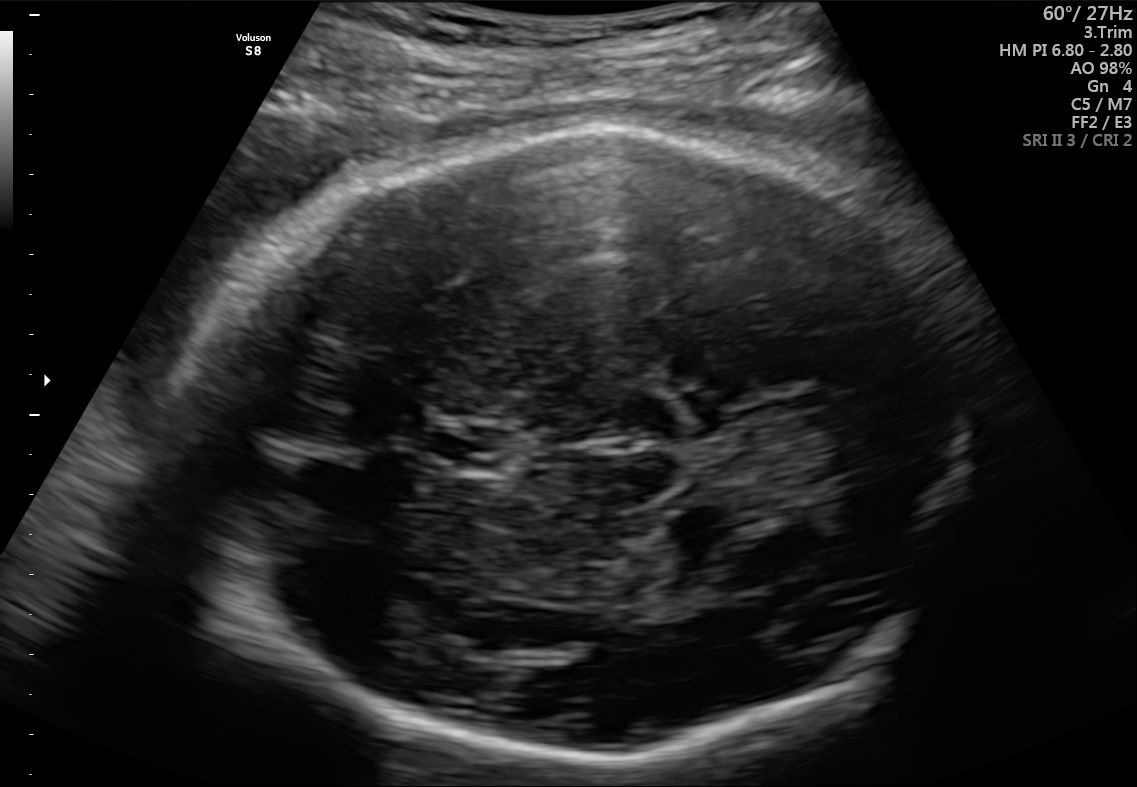
Fetal brain, trans-thalamic plane. Where is the fetal head?

Head bounding box: [192,126,971,768]